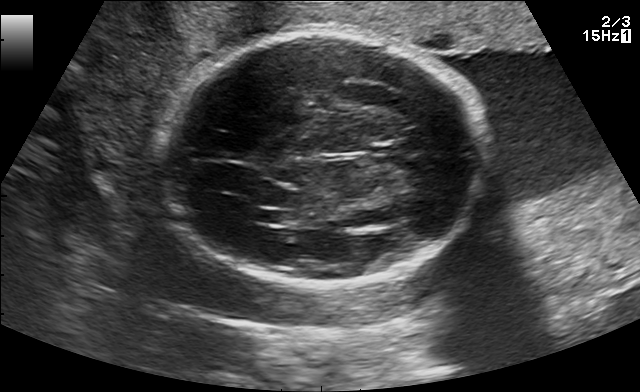
In this fetal brain, trans-thalamic plane, give the bounding box of the lateral ventricle.

[256,209,295,225]